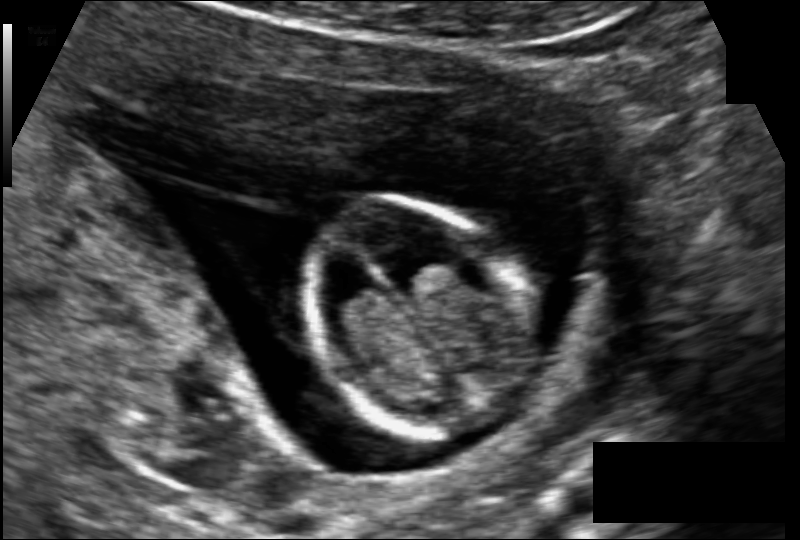
In this fetal head ultrasound, give bounding boxes for the head outline, cavum septum pellucidum (CSP), and lateral ventricle (LV), where visible. Image width: 81.3 mm.

Head: [299,203,535,436]